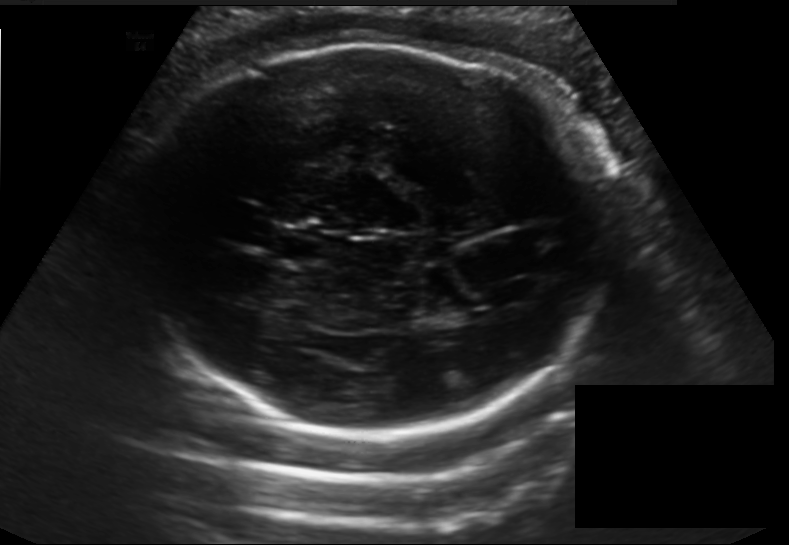
Fetal head ultrasound. Image width: 156.6 mm. Locate the fetal head and, if visible, the cavum septum pellucidum (CSP) and lateral ventricle (LV). Give bounding boxes as [x1,y1,x2,y2].

Head: [128,44,610,435]
CSP: [267,229,331,269]